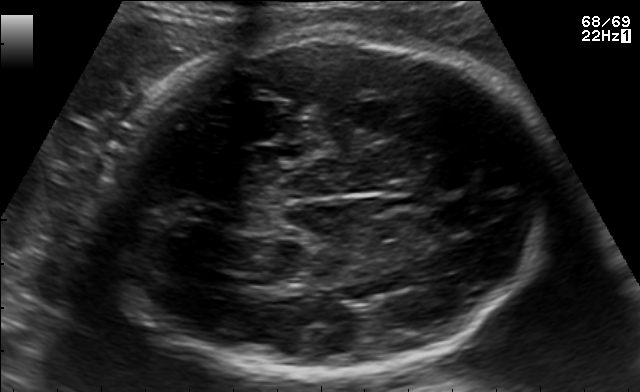
Fetal brain, trans-thalamic plane. Where is the fetal head?

Head bounding box: [102,32,550,379]